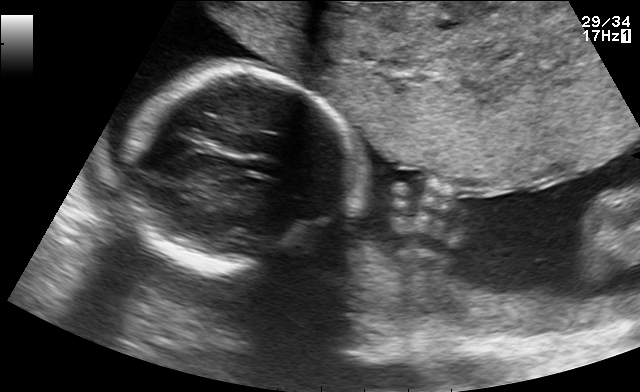
This is a 2D ultrasound frame. Does it show fetal abdomen, fetal brain, fetal femur, fetal thorax, maternal cervix, or other? If it's fetal brain and one of the three standard brain planes (trans-thalamic, trans-cerebellum, trans-ventricular), name which.

Other